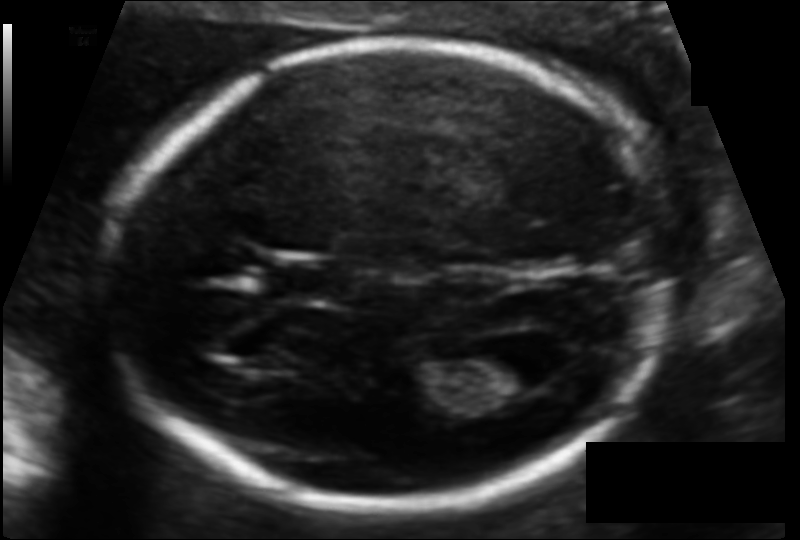
In this fetal head ultrasound, give the bounding box of the cavum septum pellucidum. Image width: 82.6 mm.

[270,261,337,302]